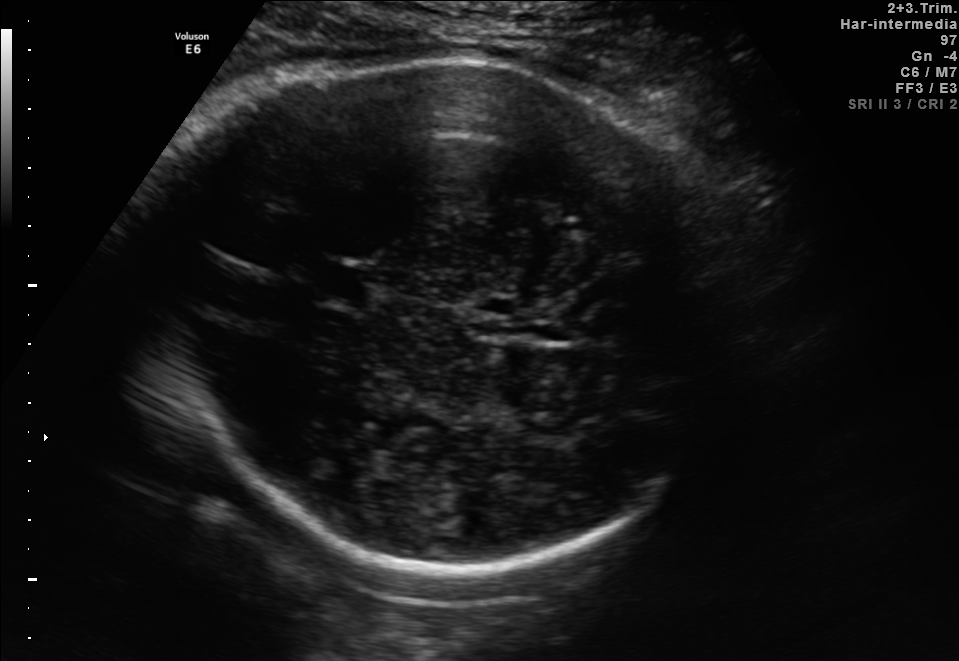
Fetal brain, trans-thalamic plane. Where is the cavum septum pellucidum?

CSP bounding box: [304,256,375,306]